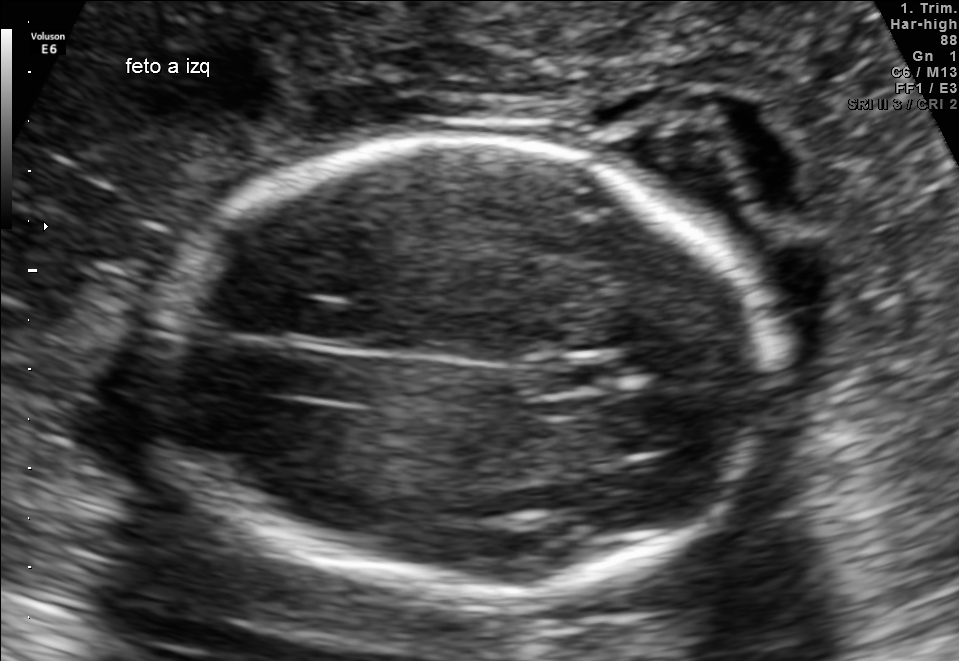
Fetal brain, trans-thalamic plane. Locate the fetal head and, if visible, the cavum septum pellucidum (CSP) and lateral ventricle (LV). Give bounding boxes as [x1,y1,x2,y2].

Head: [151,140,776,593]
CSP: [540,355,616,394]